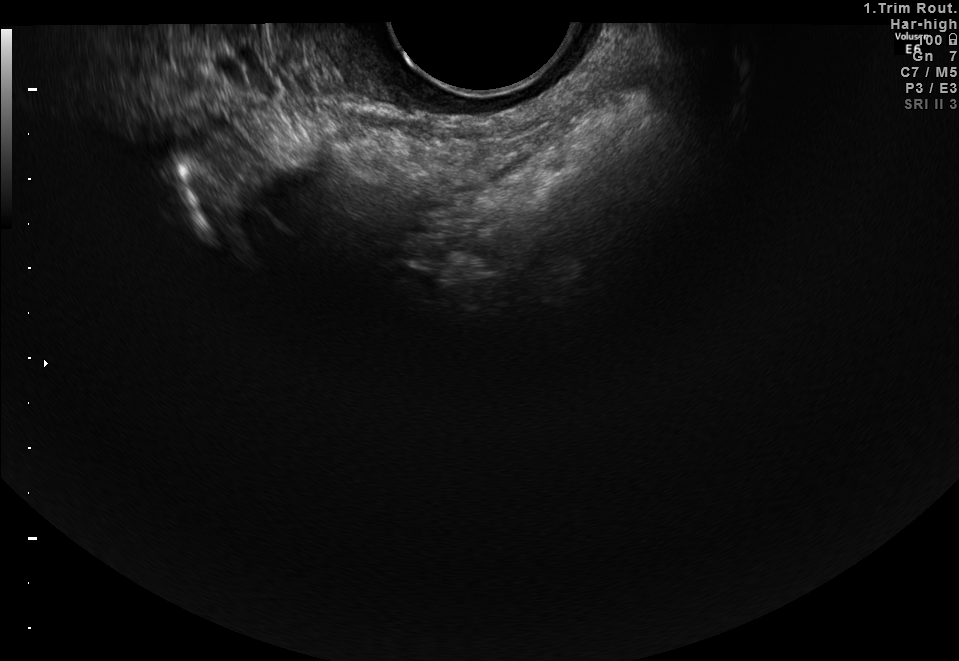
Which standard ultrasound plane is shown: fetal abdomen, fetal brain, fetal femur, fetal thorax, maternal cervix, or other? If it's fetal brain and one of the three standard brain planes (trans-thalamic, trans-cerebellum, trans-ventricular), name which.

Maternal cervix